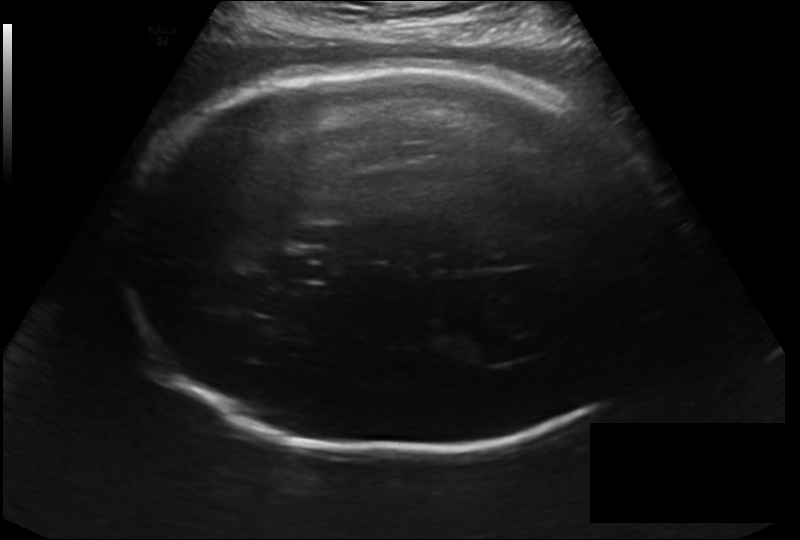
Fetal head ultrasound. Image width: 171.6 mm. Where is the fetal head?

Head bounding box: [122,64,677,452]